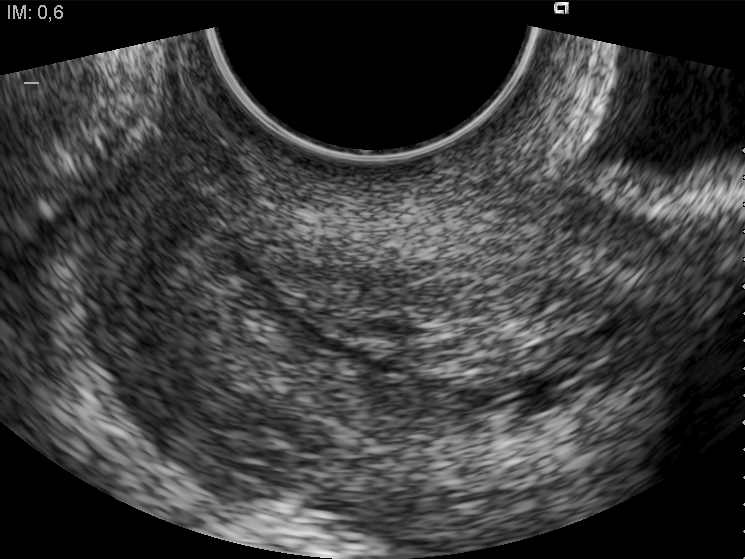
Identify the standard plane in this ultrasound image: fetal abdomen, fetal brain, fetal femur, fetal thorax, maternal cervix, or other. If it's fetal brain and one of the three standard brain planes (trans-thalamic, trans-cerebellum, trans-ventricular), name which.

Maternal cervix